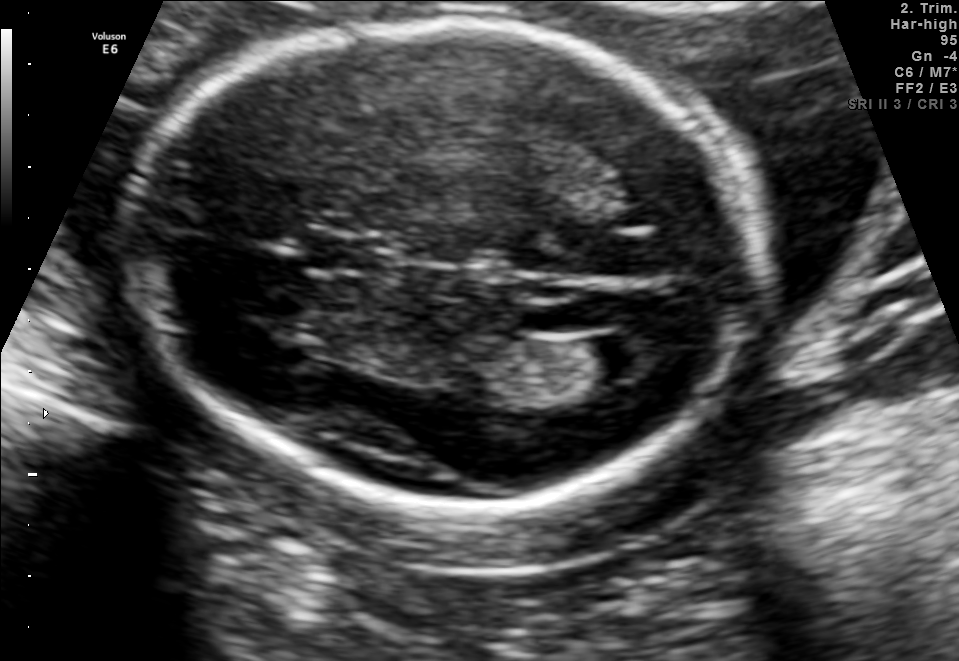
In this fetal brain, trans-ventricular plane, give the bounding box of the fetal head.

[114,6,785,521]